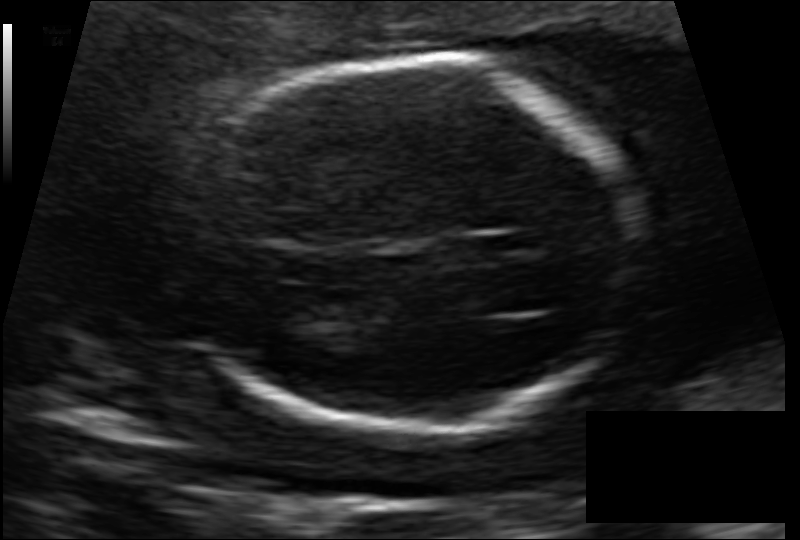
In this fetal head ultrasound, give the bounding box of the fetal head. Image width: 103.2 mm.

[191,57,636,439]